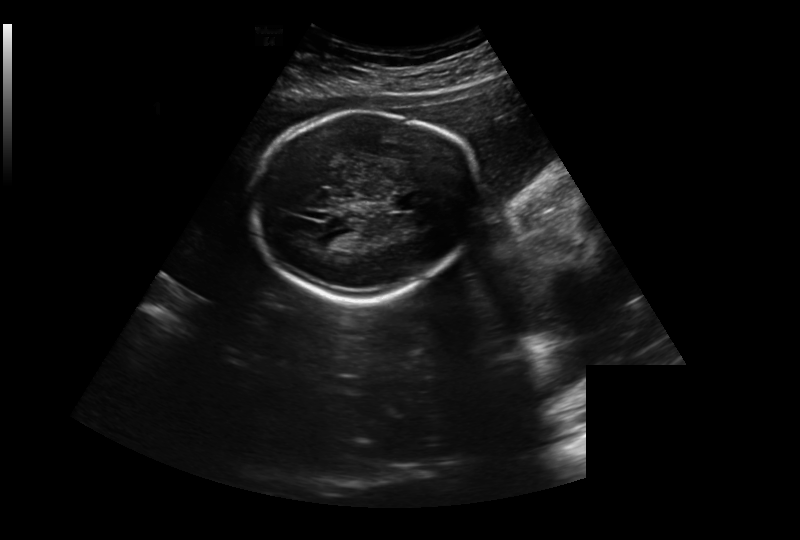
Fetal head ultrasound. Image width: 260.8 mm. Locate the fetal head.

Head: [253,110,479,301]